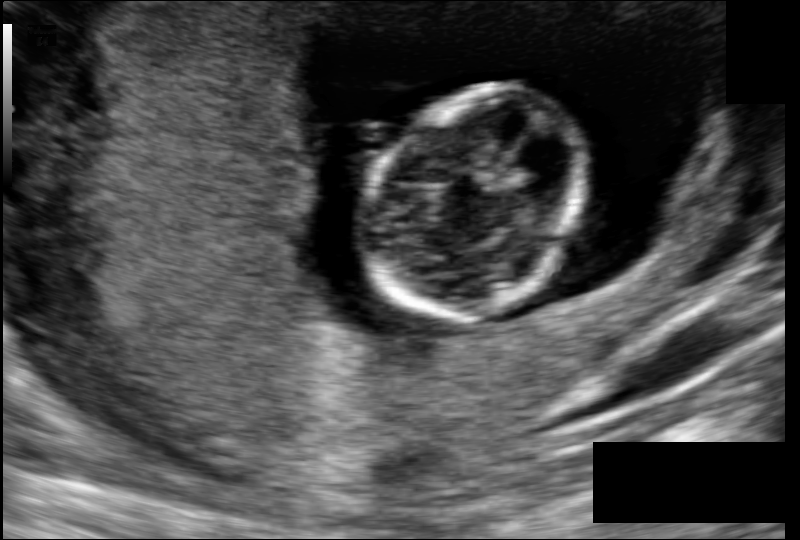
Fetal head ultrasound. Image width: 86.3 mm. Locate the fetal head and, if visible, the cavum septum pellucidum (CSP) and lateral ventricle (LV). Give bounding boxes as [x1,y1,x2,y2].

Head: [360,86,588,324]